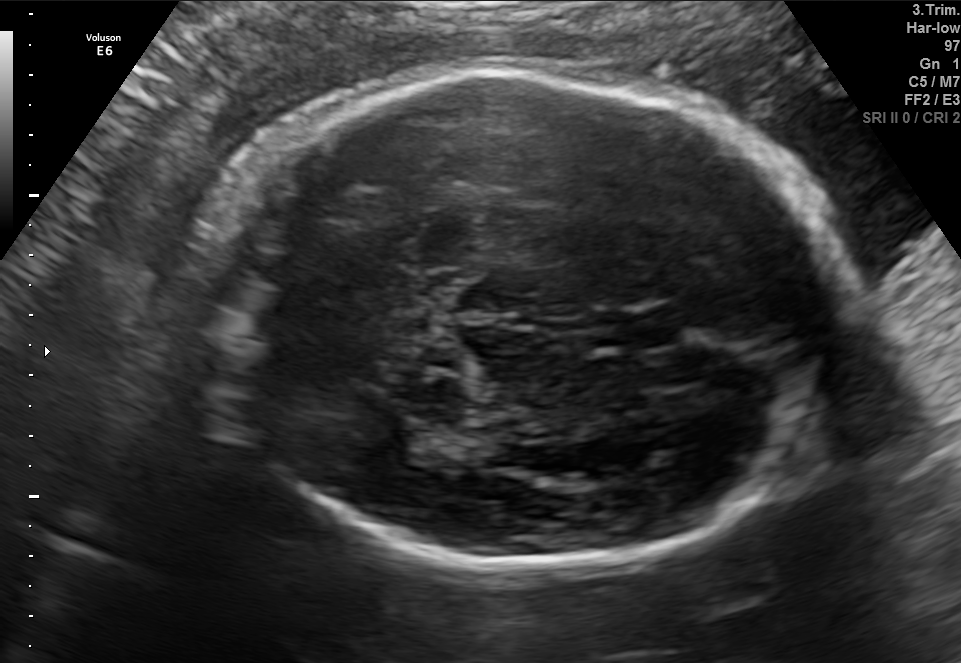
Fetal brain, trans-thalamic plane. Give [x1,y1,x2,y2] bounding boxes for each visible structure among: fetal head, CSP, LV.

Head: [196,64,841,565]
CSP: [590,310,676,351]